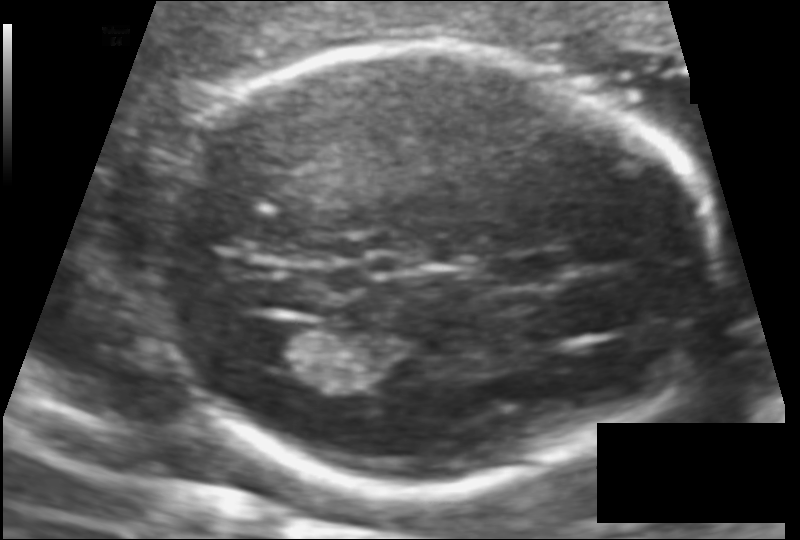
In this fetal head ultrasound, give bounding boxes for the head outline, cavum septum pellucidum (CSP), and lateral ventricle (LV), where visible. Image width: 84.7 mm.

Head: [151,48,717,489]
CSP: [487,247,574,293]
Lateral ventricle: [239,318,324,372]